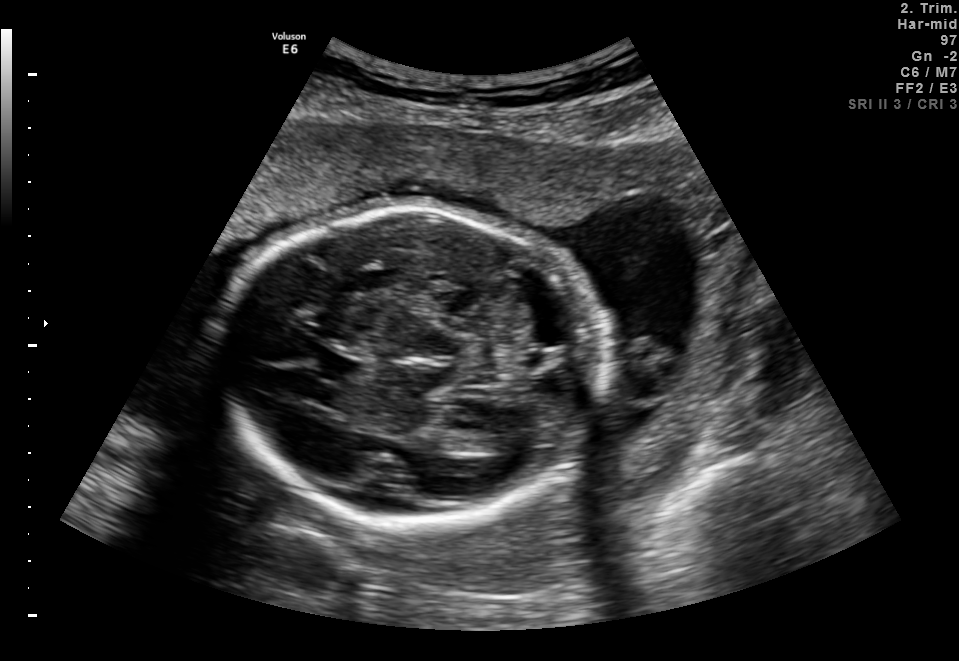
Fetal brain, trans-thalamic plane. Locate the fetal head and, if visible, the cavum septum pellucidum (CSP) and lateral ventricle (LV). Give bounding boxes as [x1,y1,x2,y2].

Head: [223,208,600,523]
CSP: [309,347,364,387]
Lateral ventricle: [474,423,527,455]